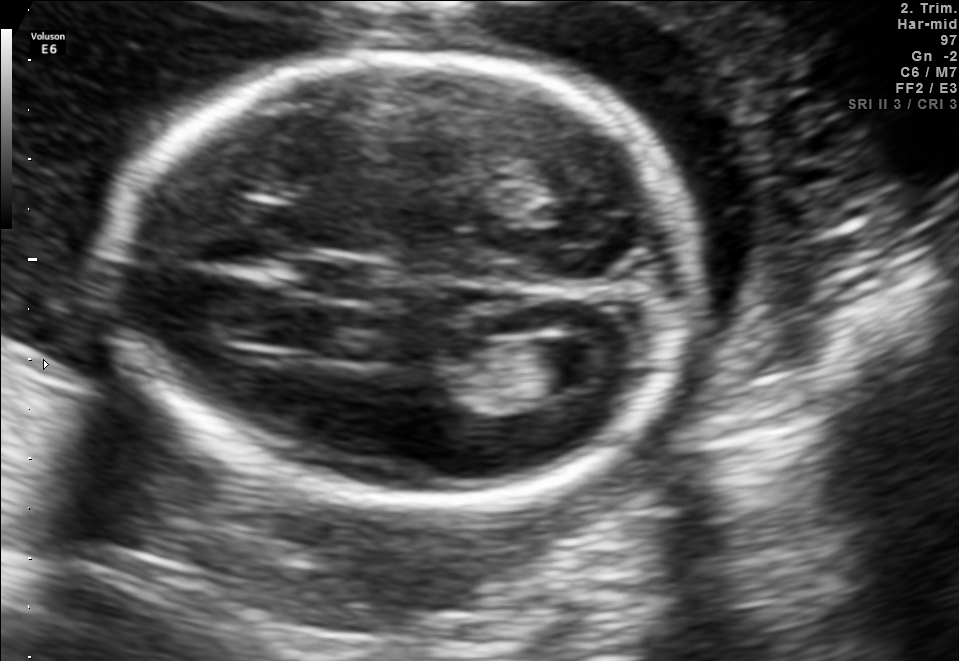
Fetal brain, trans-ventricular plane. Where is the lateral ventricle?

Lateral ventricle bounding box: [538,334,619,389]